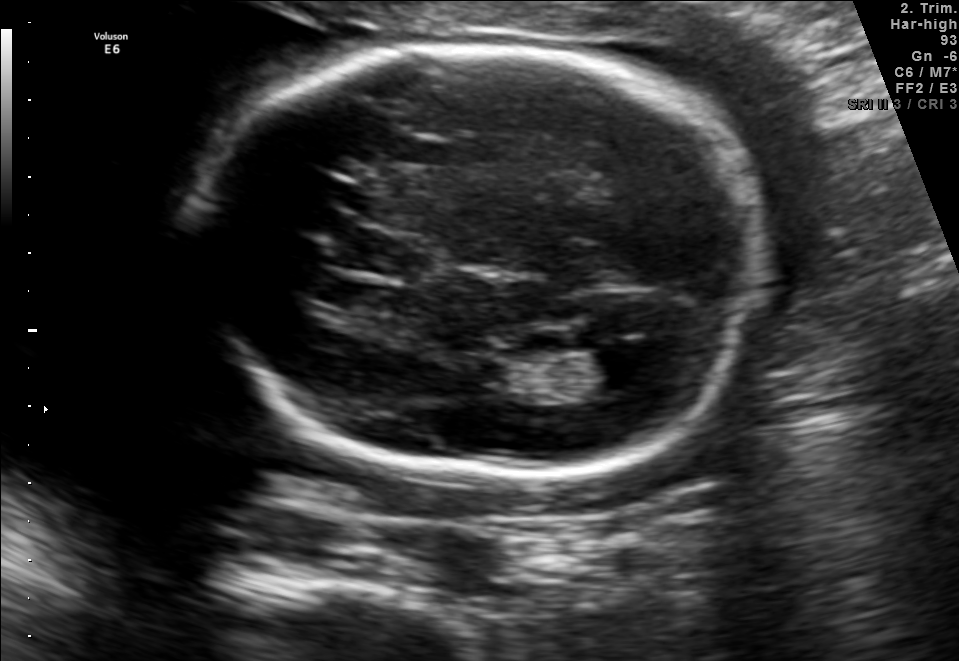
Fetal brain, trans-ventricular plane. Locate the lateral ventricle.

Lateral ventricle: [576,344,664,400]